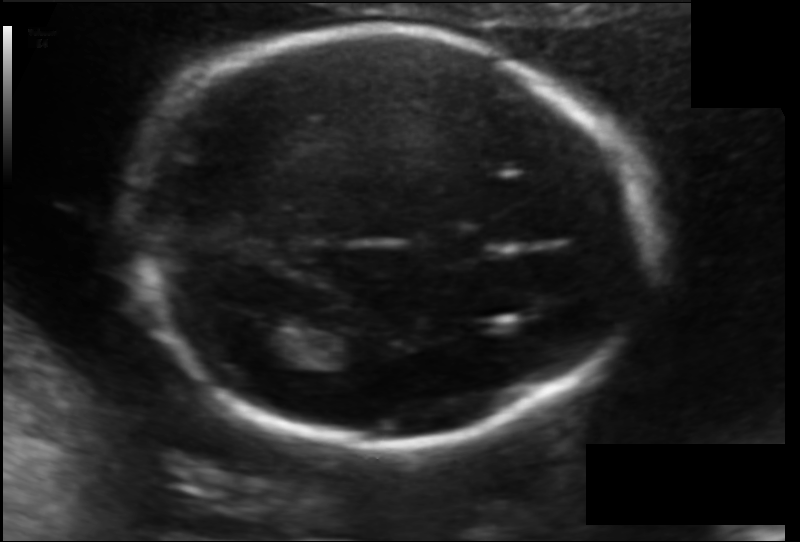
Fetal head ultrasound. Image width: 91.4 mm. Locate the fetal head.

Head: [141,33,654,450]